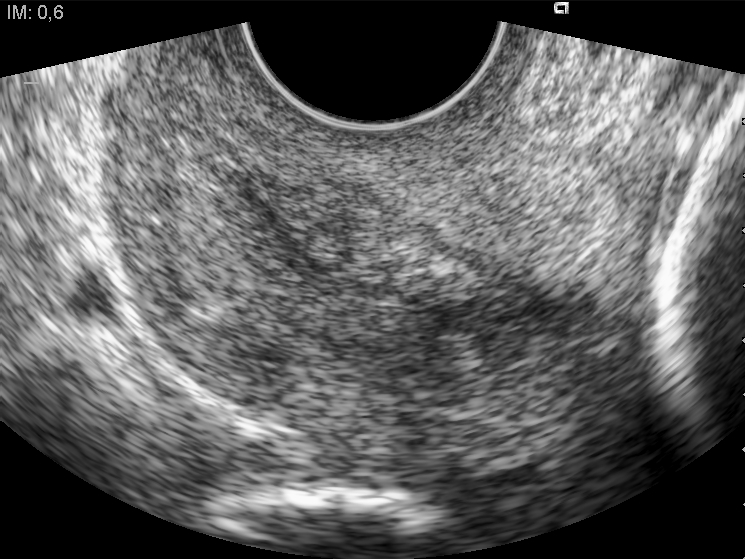
Identify the standard plane in this ultrasound image: fetal abdomen, fetal brain, fetal femur, fetal thorax, maternal cervix, or other. If it's fetal brain and one of the three standard brain planes (trans-thalamic, trans-cerebellum, trans-ventricular), name which.

Maternal cervix